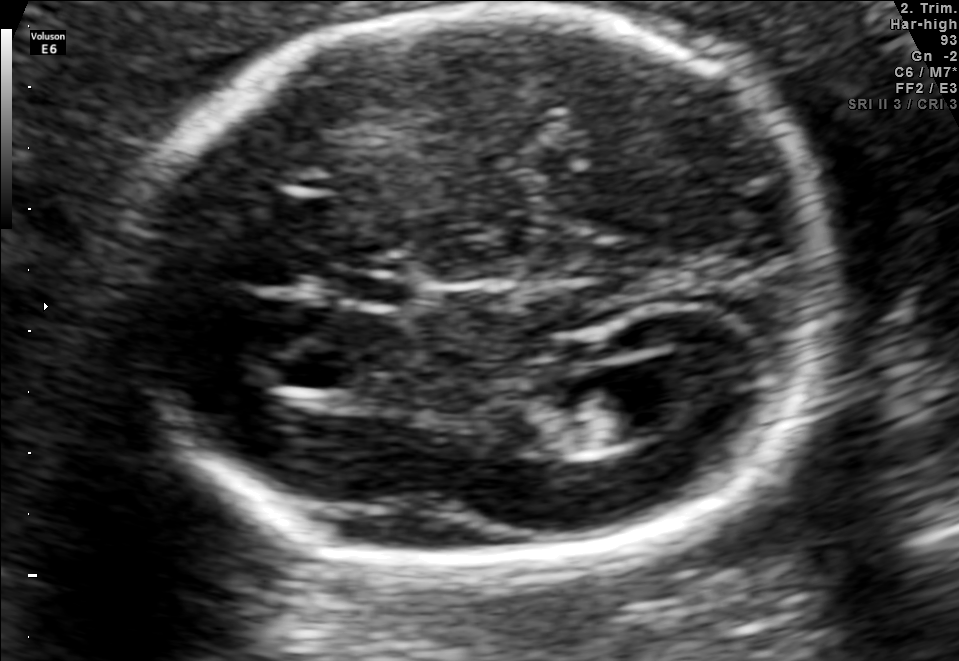
This is a 2D ultrasound frame. Does it show fetal abdomen, fetal brain, fetal femur, fetal thorax, maternal cervix, or other? If it's fetal brain and one of the three standard brain planes (trans-thalamic, trans-cerebellum, trans-ventricular), name which.

Fetal brain (trans-ventricular plane)